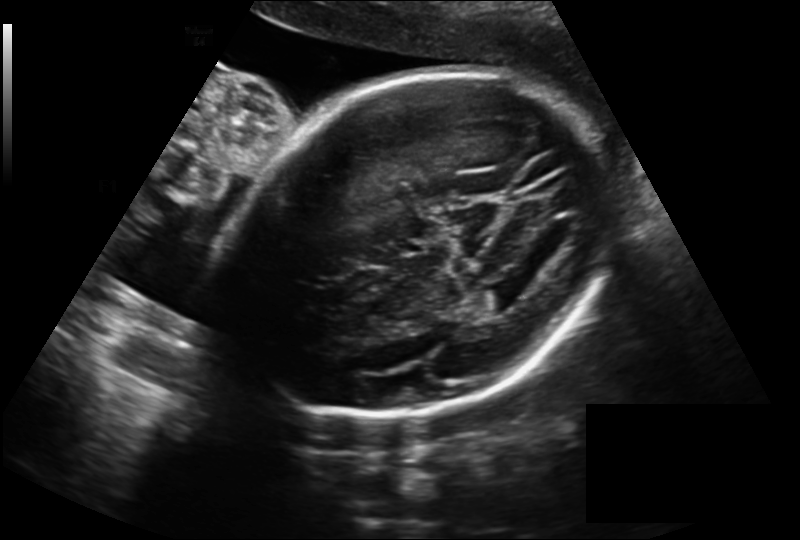
In this fetal head ultrasound, give the bounding box of the lateral ventricle. Image width: 179.9 mm.

[475,270,531,318]